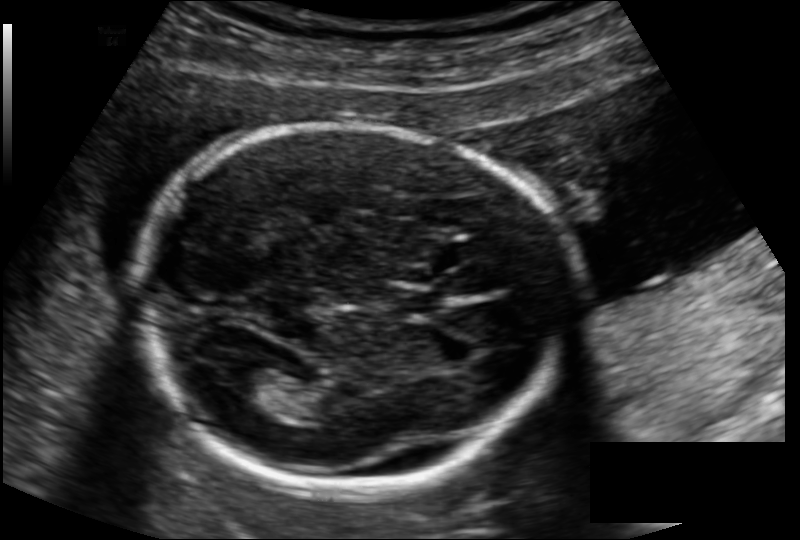
From this fetal ultrasound, estimate the head circumference (image width 107.6 mm).

Head circumference: 172.7 mm.